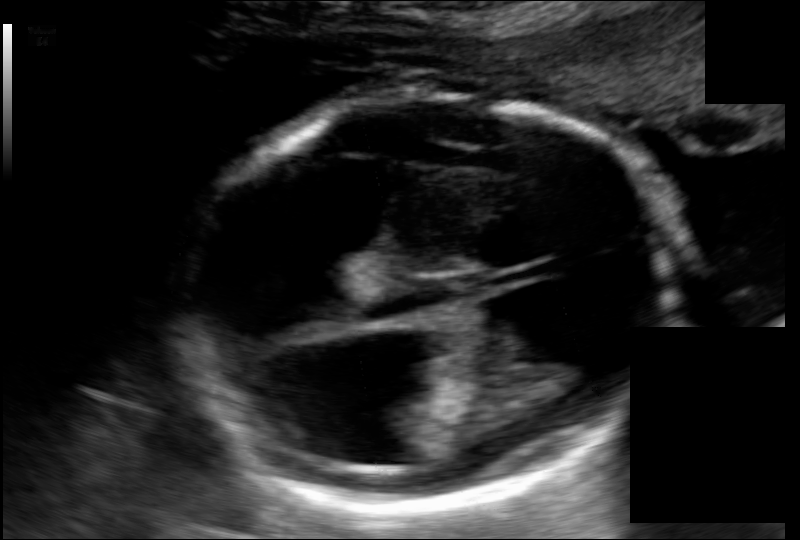
In this fetal head ultrasound, give bounding boxes for the head outline, cavum septum pellucidum (CSP), and lateral ventricle (LV), where visible. Image width: 107.8 mm.

Head: [184,91,678,512]